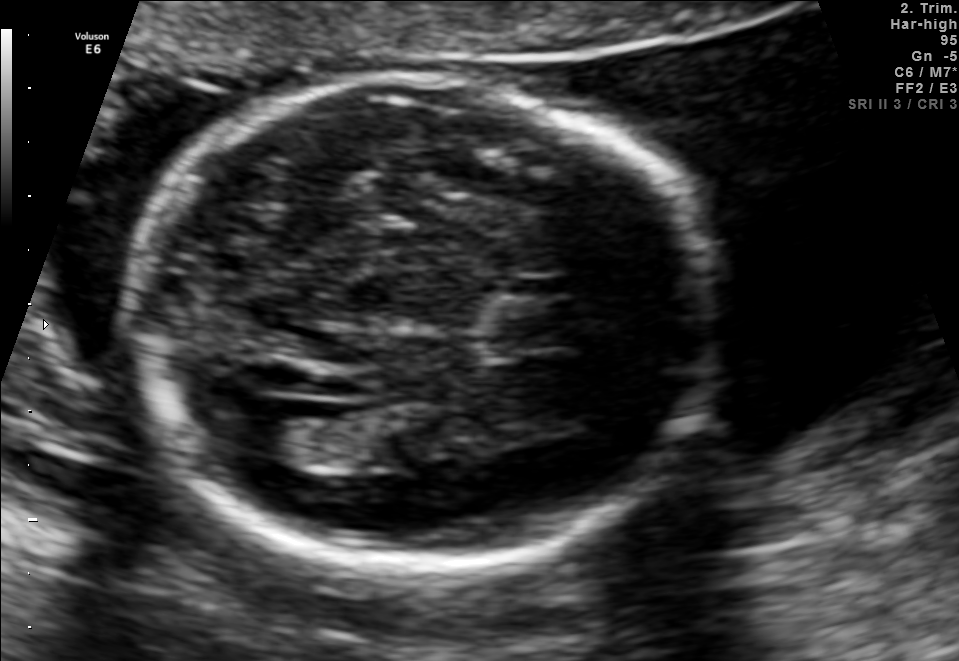
Fetal brain, trans-ventricular plane. Where is the cavum septum pellucidum?

CSP bounding box: [472,295,582,351]